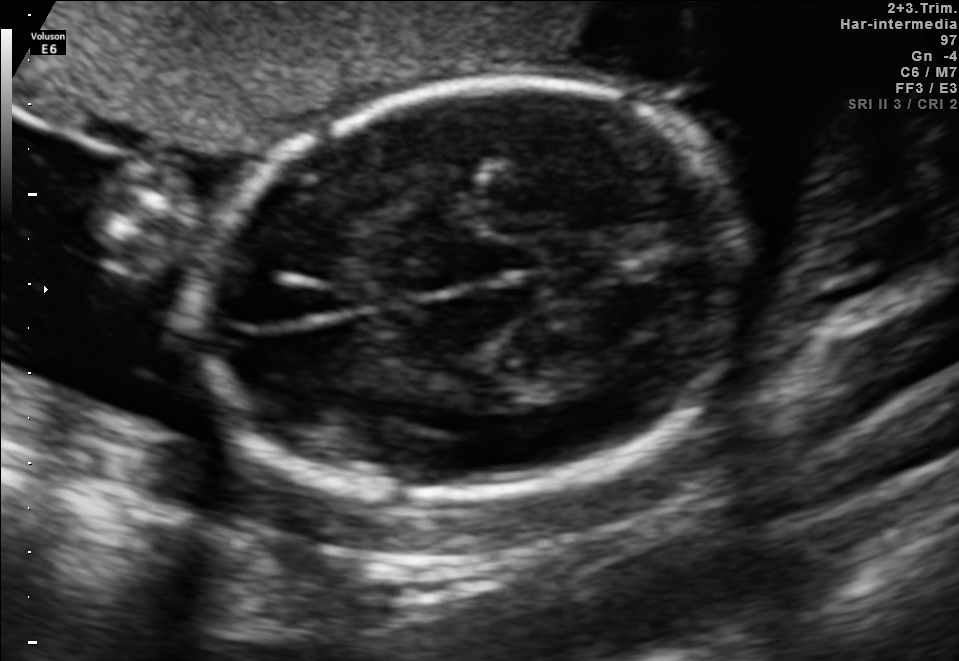
In this fetal brain, trans-thalamic plane, give the bounding box of the fetal head.

[193,80,752,495]